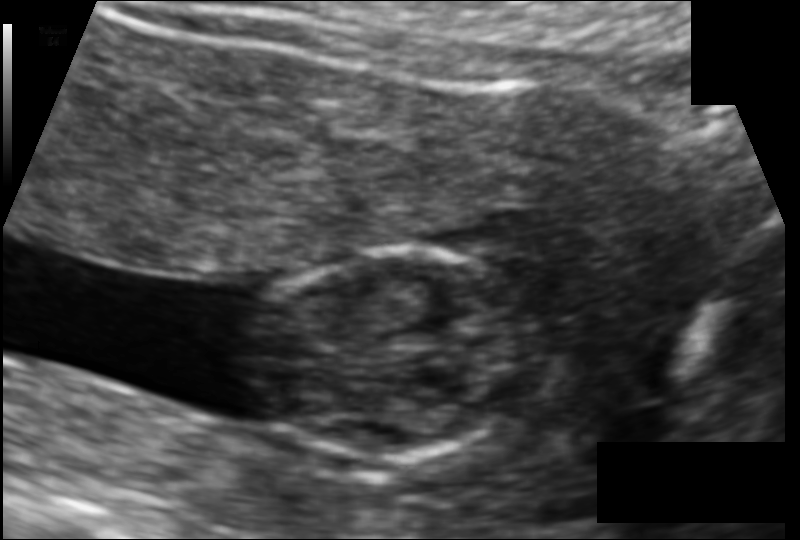
In this fetal head ultrasound, give bounding boxes for the head outline, cavum septum pellucidum (CSP), and lateral ventricle (LV), where visible. Image width: 84.2 mm.

Head: [252,250,523,463]